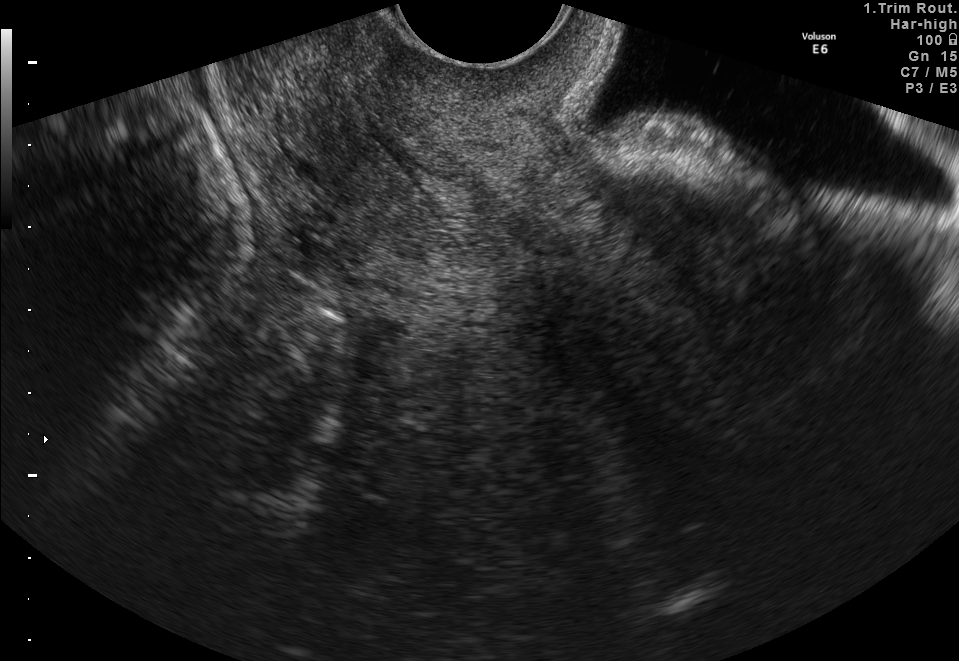
Which standard ultrasound plane is shown: fetal abdomen, fetal brain, fetal femur, fetal thorax, maternal cervix, or other? If it's fetal brain and one of the three standard brain planes (trans-thalamic, trans-cerebellum, trans-ventricular), name which.

Maternal cervix